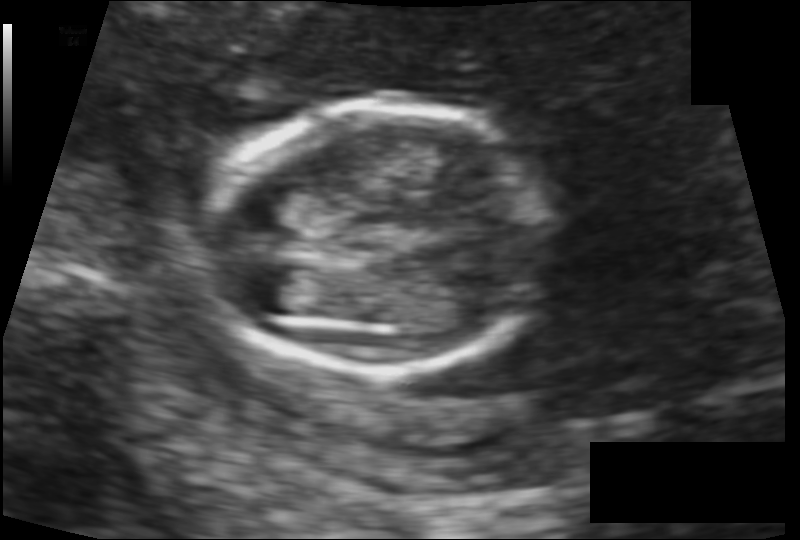
In this fetal head ultrasound, give the bounding box of the fetal head. Image width: 88.5 mm.

[203,106,547,373]